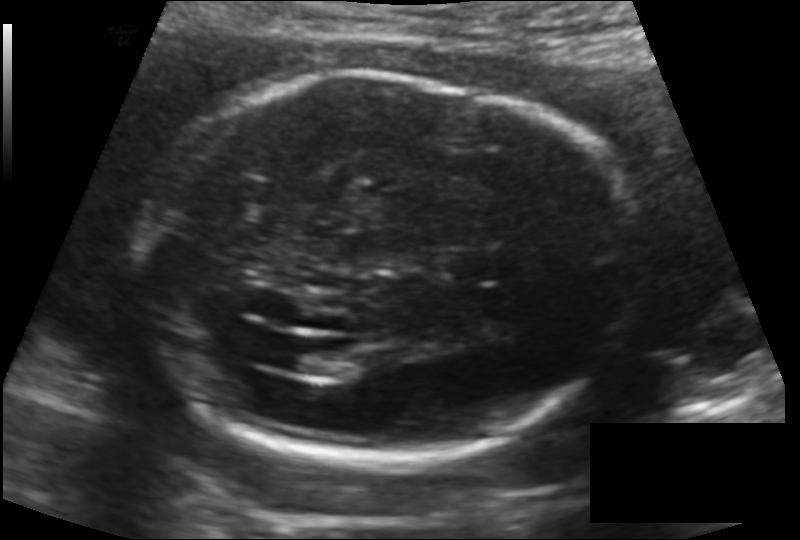
In this fetal head ultrasound, give the bounding box of the lateral ventricle. Image width: 117.5 mm.

[288,340,351,378]